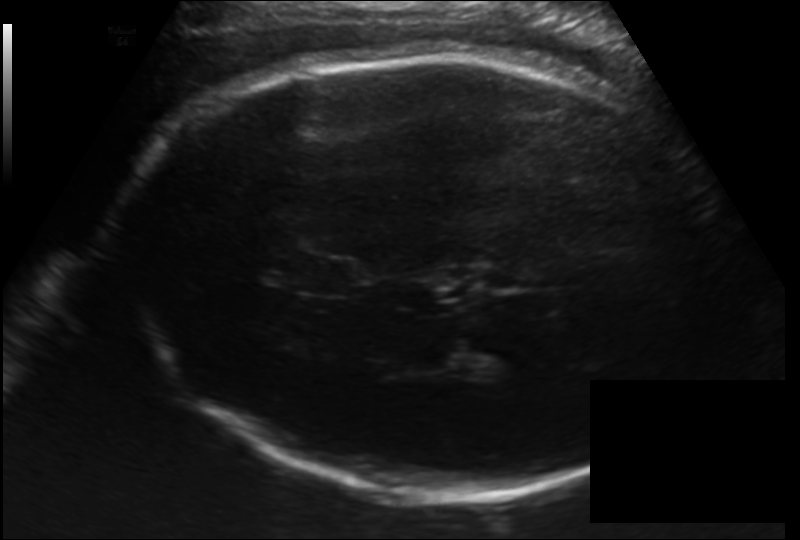
Fetal head ultrasound. Image width: 153.4 mm. Where is the cavum septum pellucidum?

CSP bounding box: [286,251,362,299]